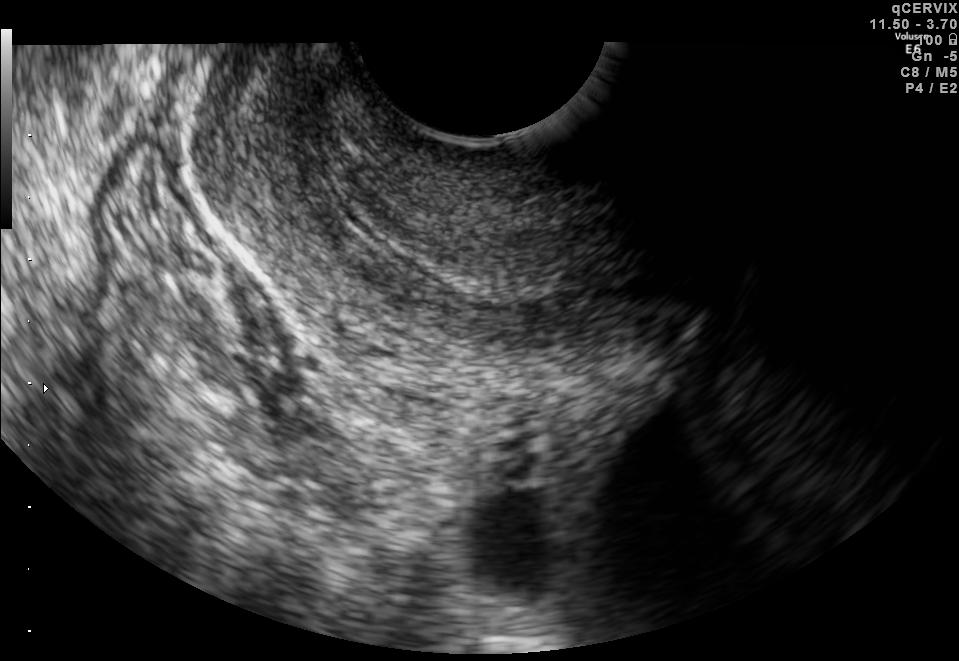
Which standard ultrasound plane is shown: fetal abdomen, fetal brain, fetal femur, fetal thorax, maternal cervix, or other? If it's fetal brain and one of the three standard brain planes (trans-thalamic, trans-cerebellum, trans-ventricular), name which.

Maternal cervix